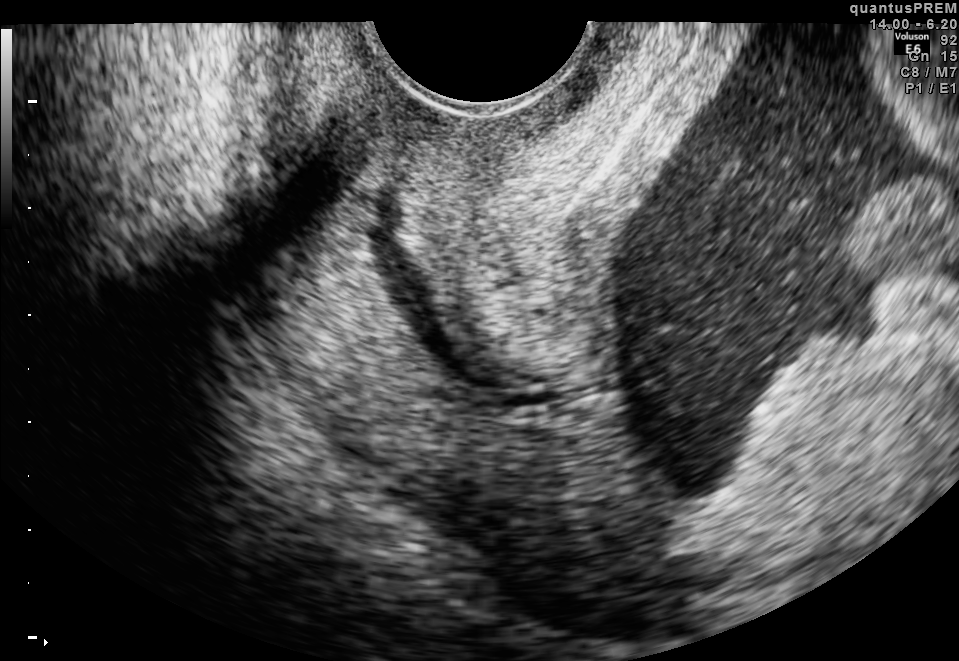
Classify this ultrasound image as one of these — fetal abdomen, fetal brain, fetal femur, fetal thorax, maternal cervix, or other. If it's fetal brain and one of the three standard brain planes (trans-thalamic, trans-cerebellum, trans-ventricular), name which.

Maternal cervix